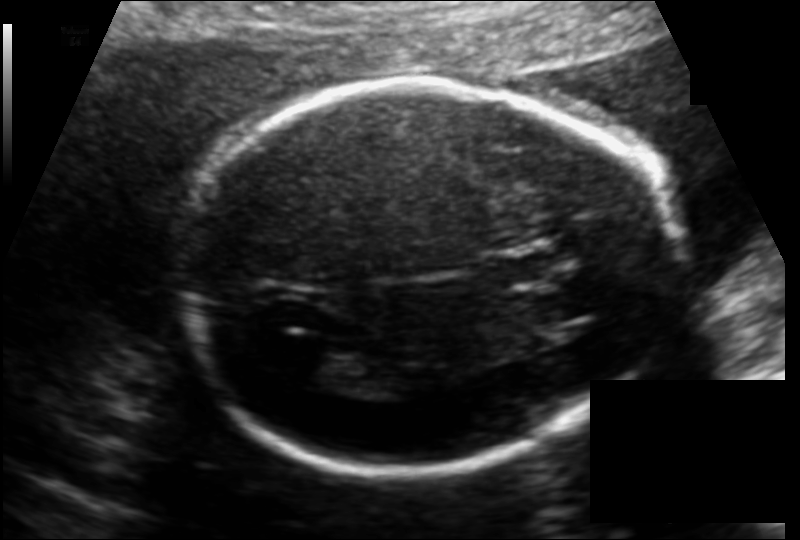
Fetal head ultrasound. Image width: 104.3 mm. Locate the fetal head and, if visible, the cavum septum pellucidum (CSP) and lateral ventricle (LV). Give bounding boxes as [x1,y1,x2,y2].

Head: [176,78,674,479]
CSP: [491,238,571,291]
Lateral ventricle: [288,339,367,392]